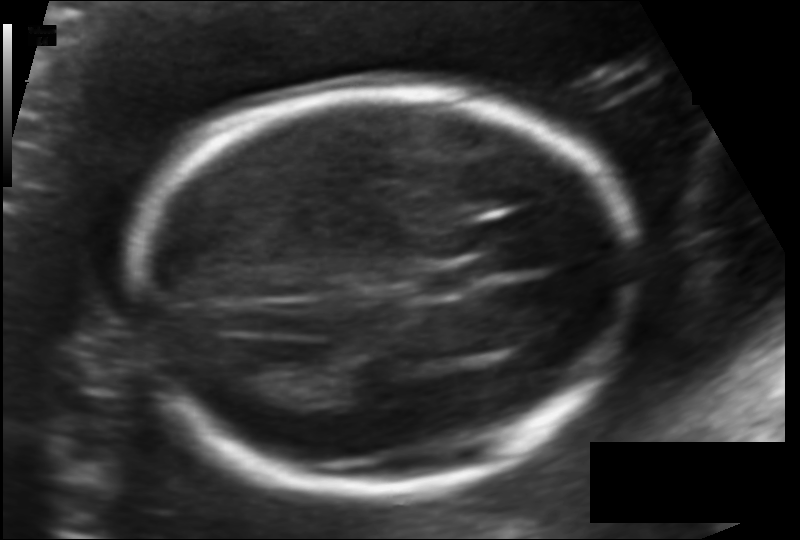
What is the fetal head circumference? Image width is 99.3 mm.

182.1 mm